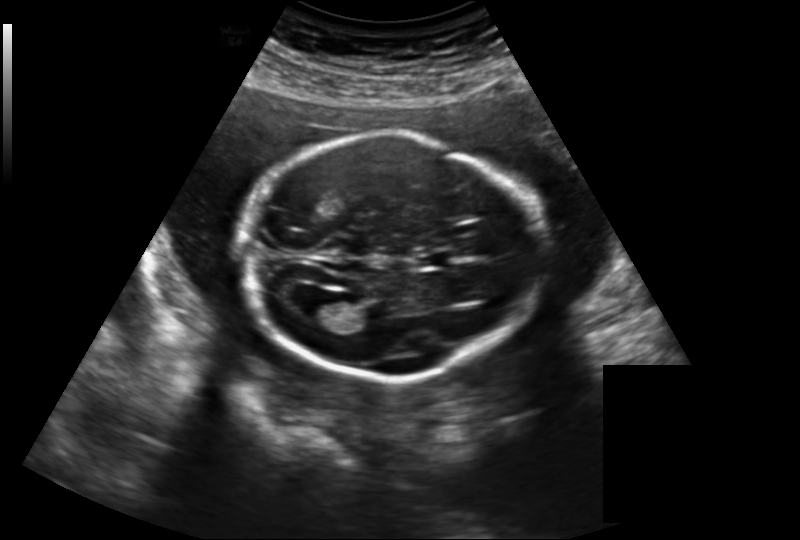
In this fetal head ultrasound, give bounding boxes for the head outline, cavum septum pellucidum (CSP), and lateral ventricle (LV), where visible. Image width: 175.2 mm.

Head: [241,133,542,381]
CSP: [417,250,453,269]
Lateral ventricle: [300,286,352,330]